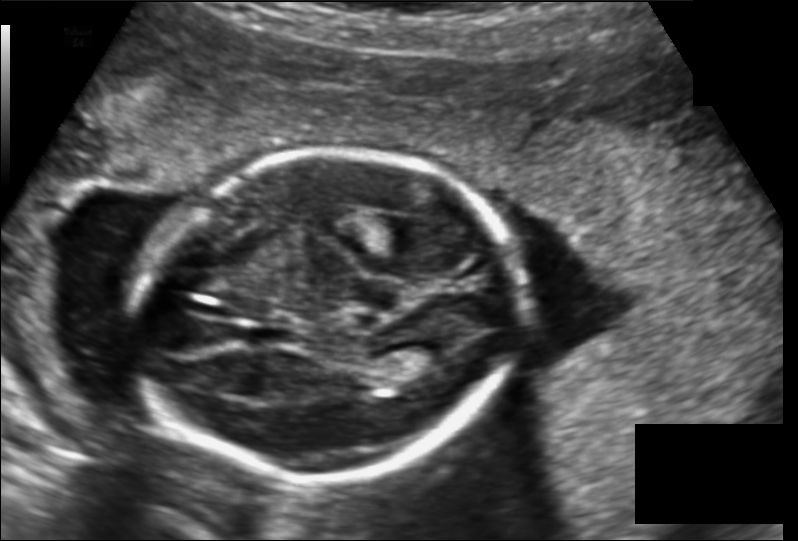
What is the fetal head circumference? Image width is 118.8 mm.

173.3 mm